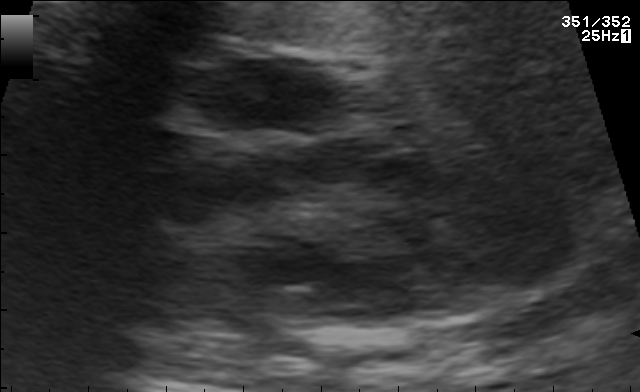
Which standard ultrasound plane is shown: fetal abdomen, fetal brain, fetal femur, fetal thorax, maternal cervix, or other? If it's fetal brain and one of the three standard brain planes (trans-thalamic, trans-cerebellum, trans-ventricular), name which.

Other